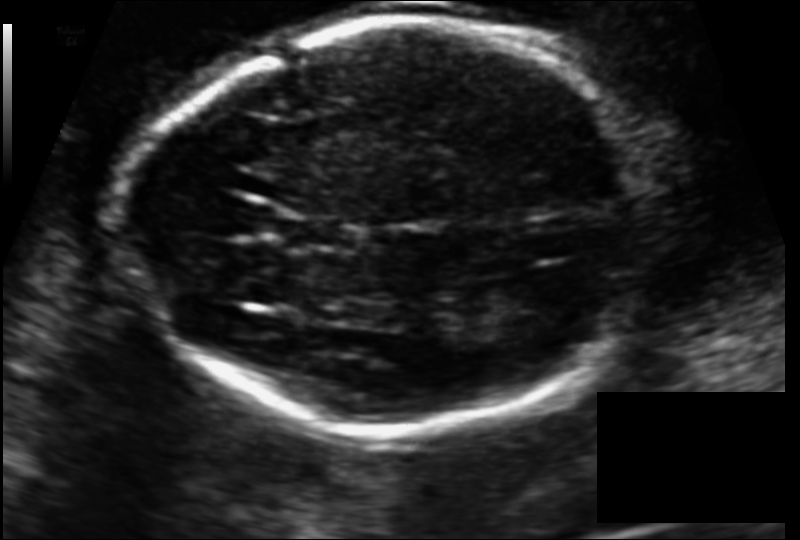
Fetal head ultrasound. Image width: 98.9 mm. Where is the fetal head?

Head bounding box: [128,19,652,433]